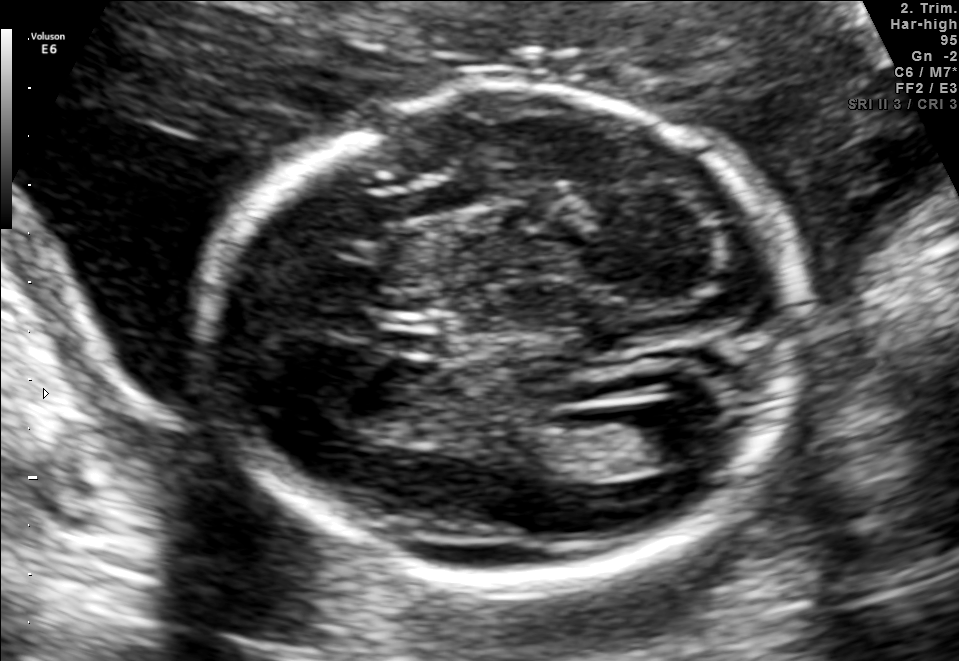
In this fetal brain, trans-ventricular plane, give bounding boxes for the head outline, cavum septum pellucidum (CSP), and lateral ventricle (LV), where visible.

Head: [187,75,824,600]
CSP: [362,303,459,359]
Lateral ventricle: [611,401,715,475]